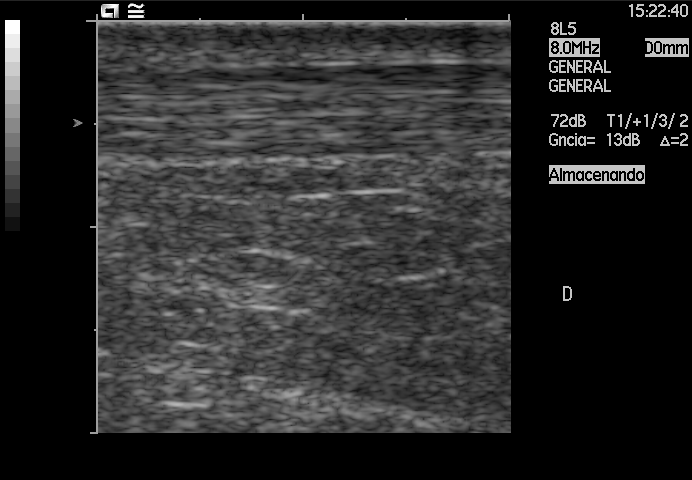
Identify the standard plane in this ultrasound image: fetal abdomen, fetal brain, fetal femur, fetal thorax, maternal cervix, or other. If it's fetal brain and one of the three standard brain planes (trans-thalamic, trans-cerebellum, trans-ventricular), name which.

Other